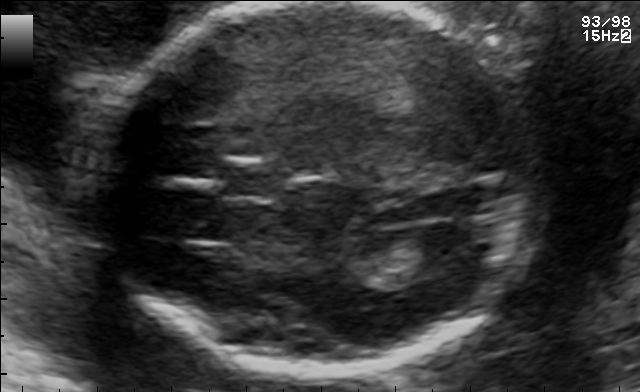
Fetal brain, trans-ventricular plane. Where is the fetal head?

Head bounding box: [78,2,555,379]